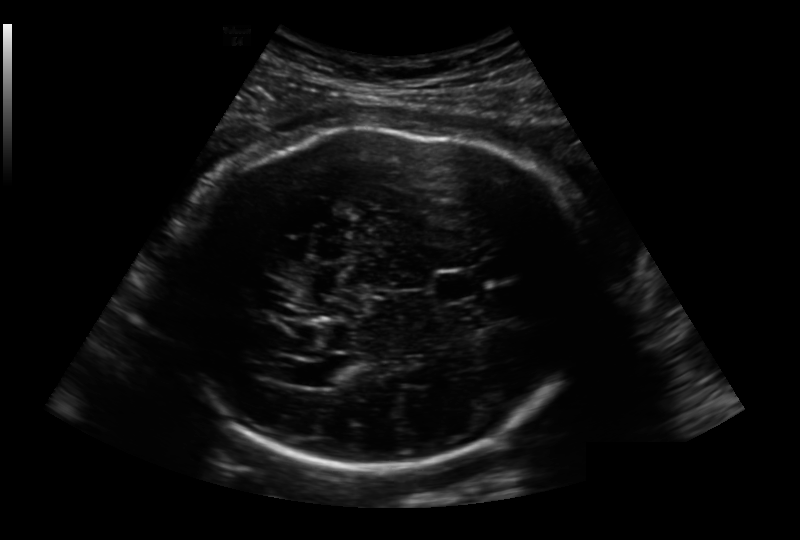
What is the fetal head circumference? Image width is 188.6 mm.

292.1 mm